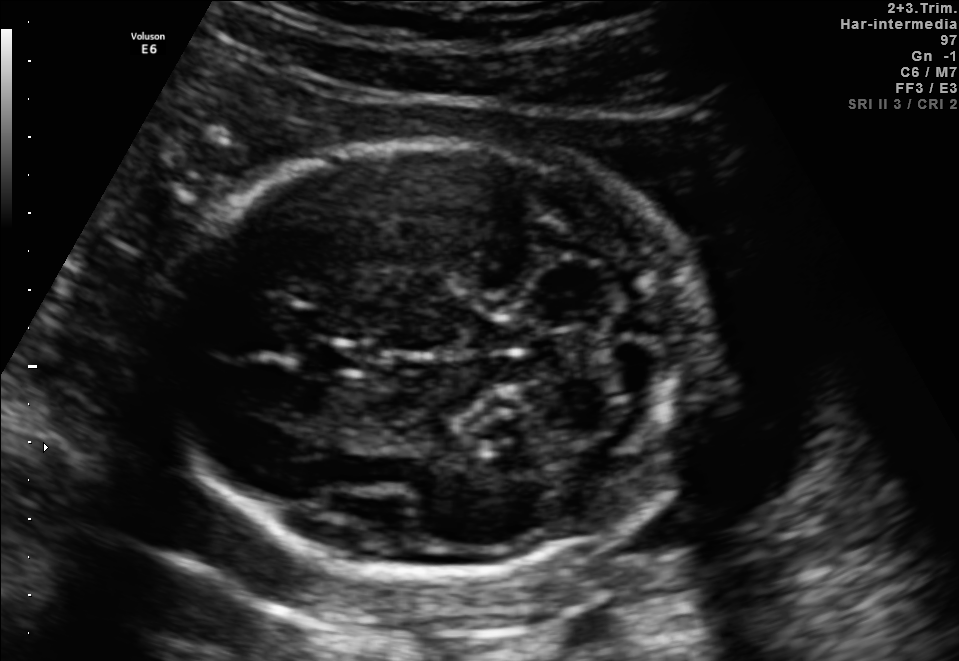
Identify the standard plane in this ultrasound image: fetal abdomen, fetal brain, fetal femur, fetal thorax, maternal cervix, or other. If it's fetal brain and one of the three standard brain planes (trans-thalamic, trans-cerebellum, trans-ventricular), name which.

Fetal brain (trans-cerebellum plane)